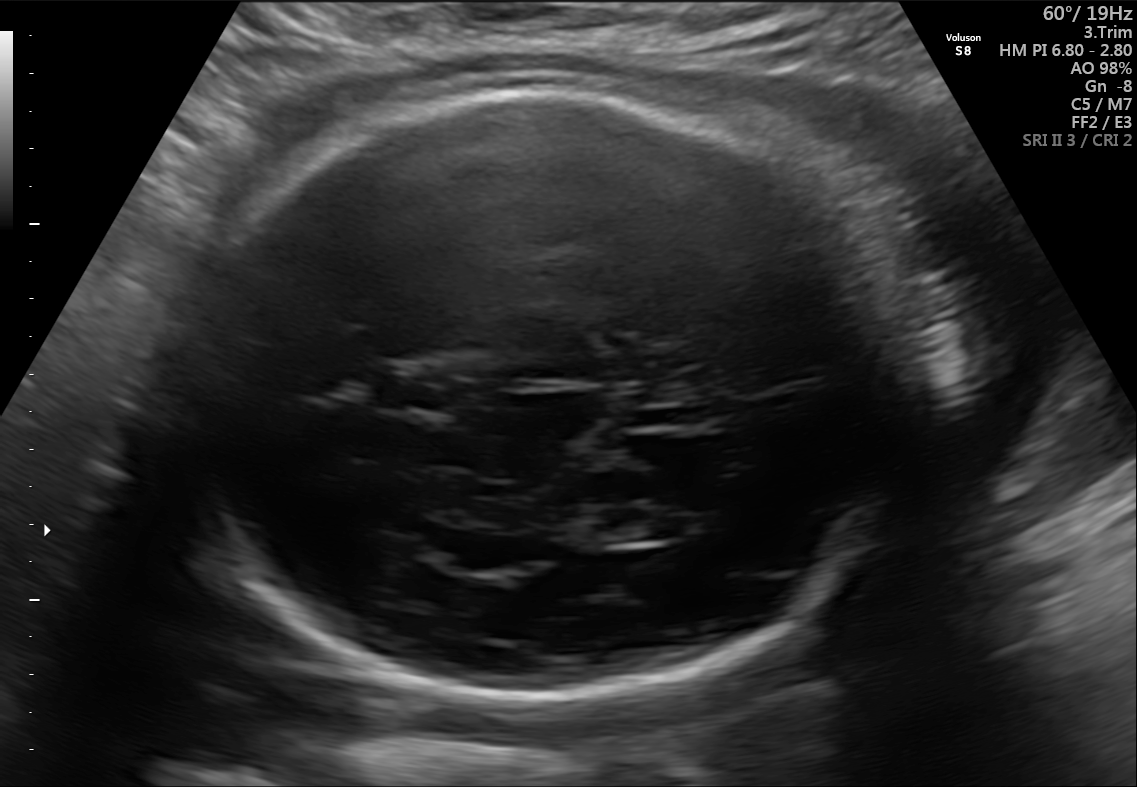
Fetal brain, trans-thalamic plane. Locate the lateral ventricle.

Lateral ventricle: [568,504,678,549]